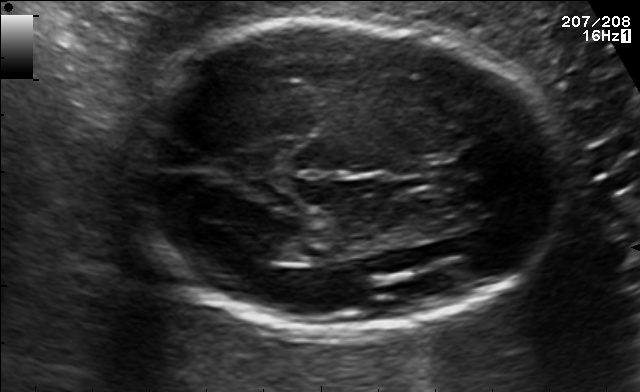
Fetal brain, trans-thalamic plane. Where is the fetal head?

Head bounding box: [125,22,566,330]